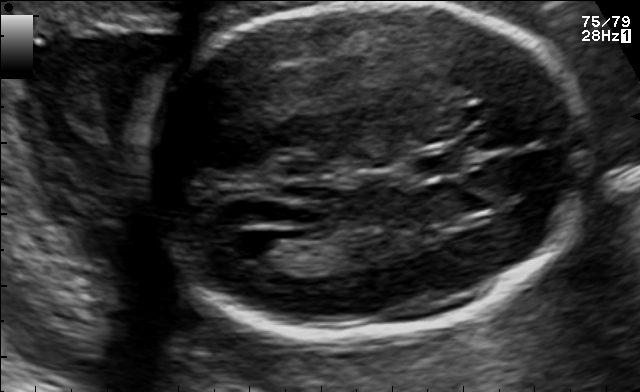
Fetal brain, trans-ventricular plane. Give [x1,y1,x2,y2] bounding boxes for each visible structure among: fetal head, CSP, LV.

Head: [123,2,606,346]
CSP: [396,138,485,184]
Lateral ventricle: [217,226,287,264]